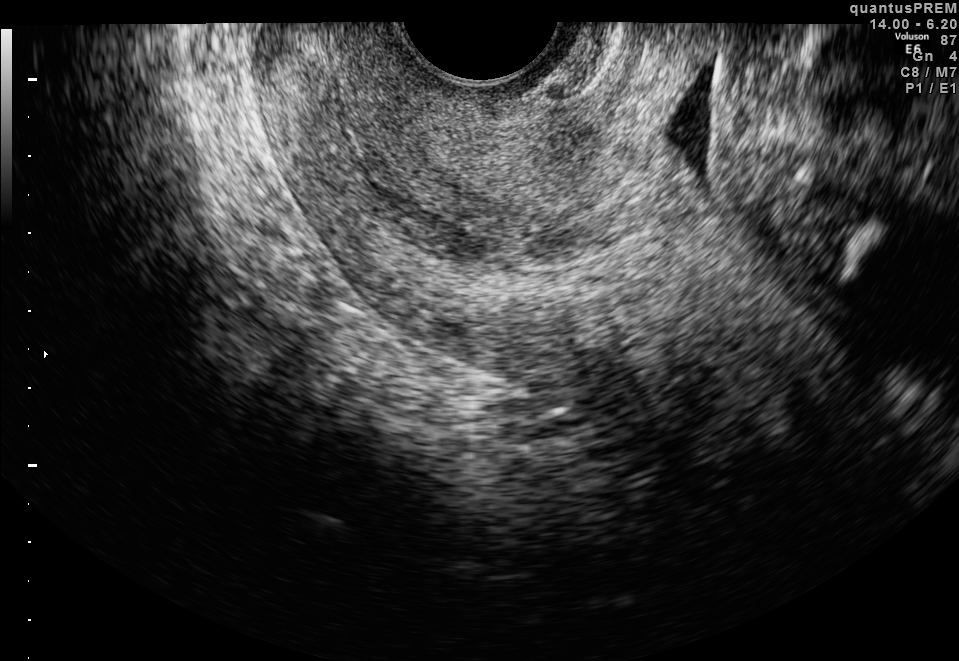
Classify this ultrasound image as one of these — fetal abdomen, fetal brain, fetal femur, fetal thorax, maternal cervix, or other. If it's fetal brain and one of the three standard brain planes (trans-thalamic, trans-cerebellum, trans-ventricular), name which.

Maternal cervix